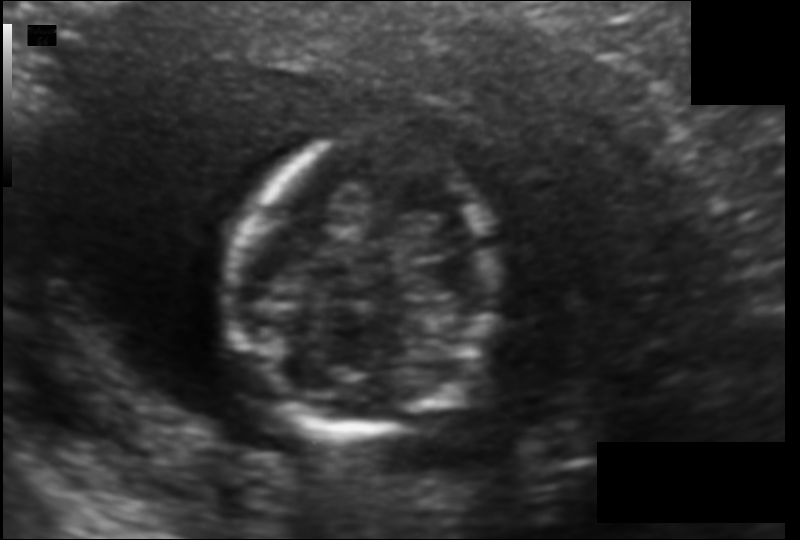
Estimate the fetal head circumference from this 2D ultrasound. Image width: 83.0 mm.

Head circumference: 97.5 mm.